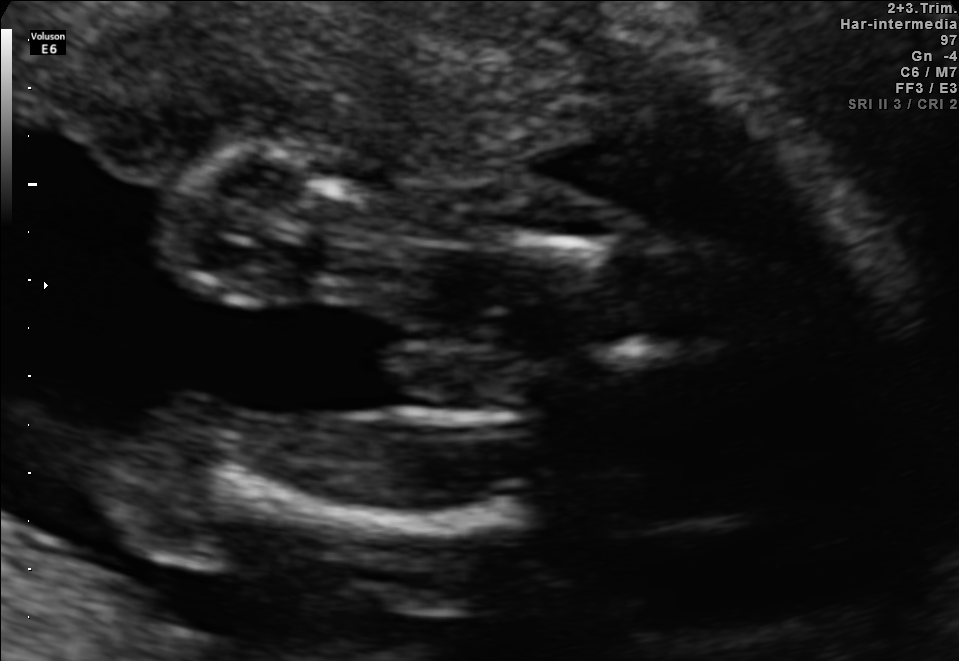
Which standard ultrasound plane is shown: fetal abdomen, fetal brain, fetal femur, fetal thorax, maternal cervix, or other? If it's fetal brain and one of the three standard brain planes (trans-thalamic, trans-cerebellum, trans-ventricular), name which.

Fetal femur